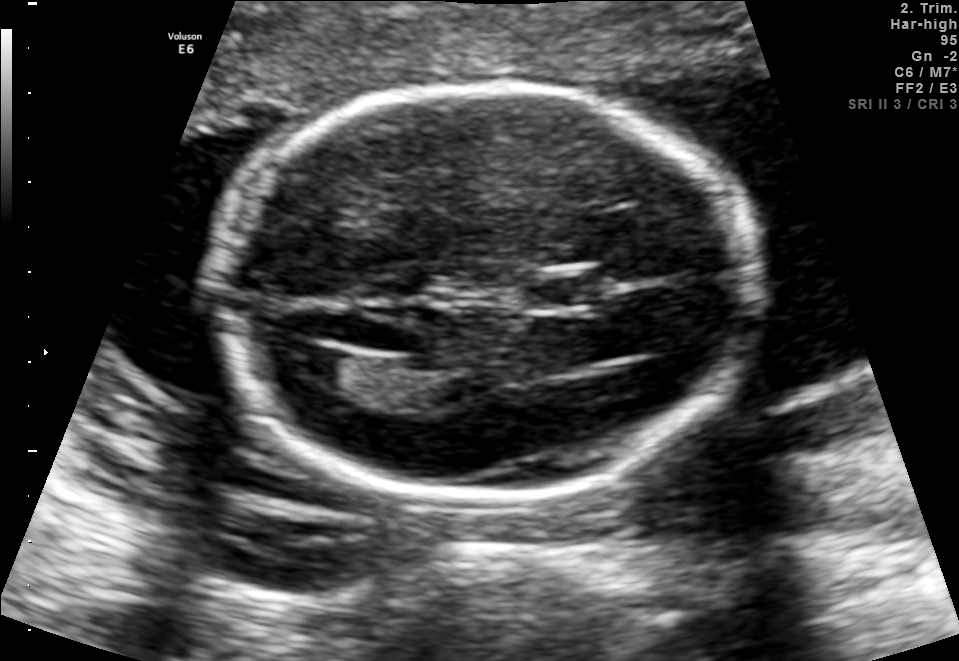
Fetal brain, trans-ventricular plane. Locate the fetal head.

Head: [210,79,769,514]